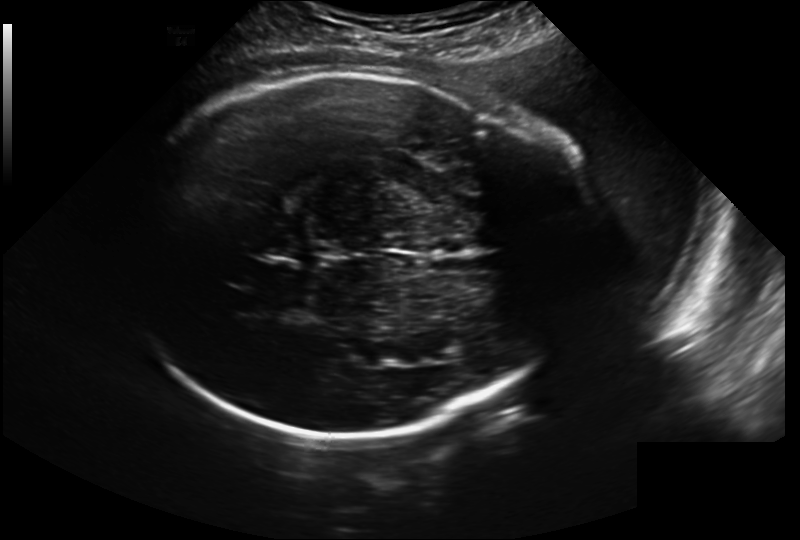
Fetal head ultrasound. Image width: 192.7 mm. Locate the fetal head and, if visible, the cavum septum pellucidum (CSP) and lateral ventricle (LV). Give bounding boxes as [x1,y1,x2,y2].

Head: [129,73,554,438]